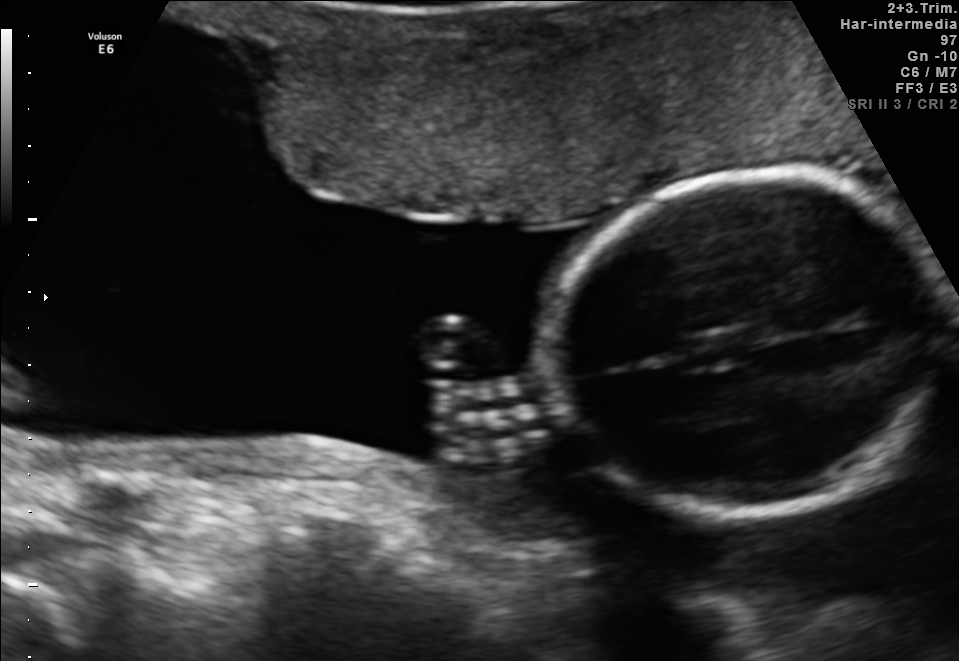
Fetal brain, trans-thalamic plane. Locate the fetal head and, if visible, the cavum septum pellucidum (CSP) and lateral ventricle (LV). Give bounding boxes as [x1,y1,x2,y2].

Head: [548,178,951,515]